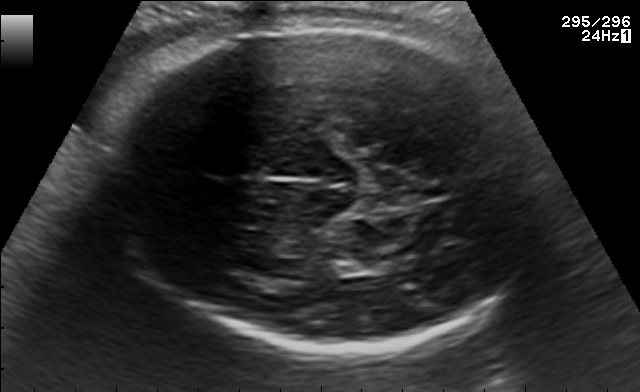
Fetal brain, trans-thalamic plane. Locate the fetal head and, if visible, the cavum septum pellucidum (CSP) and lateral ventricle (LV). Give bounding boxes as [x1,y1,x2,y2].

Head: [111,23,542,355]